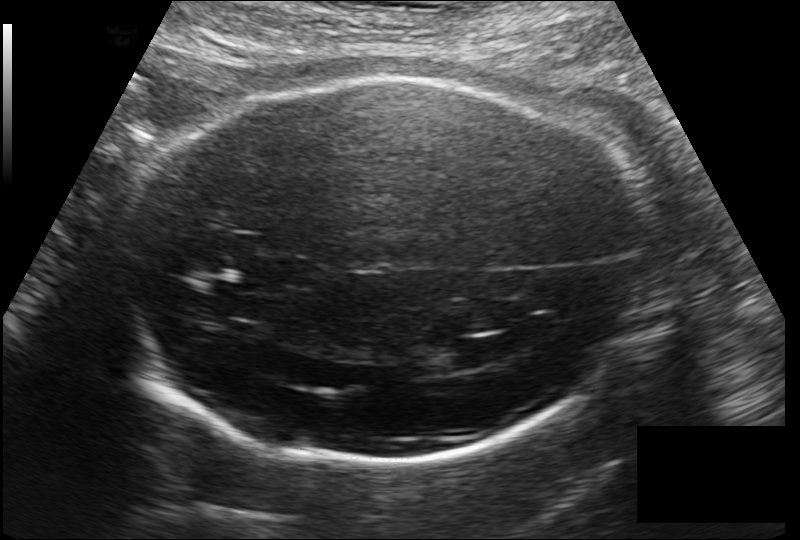
Estimate the fetal head circumference from this 2D ultrasound. Image width: 142.0 mm.

Head circumference: 263.5 mm.